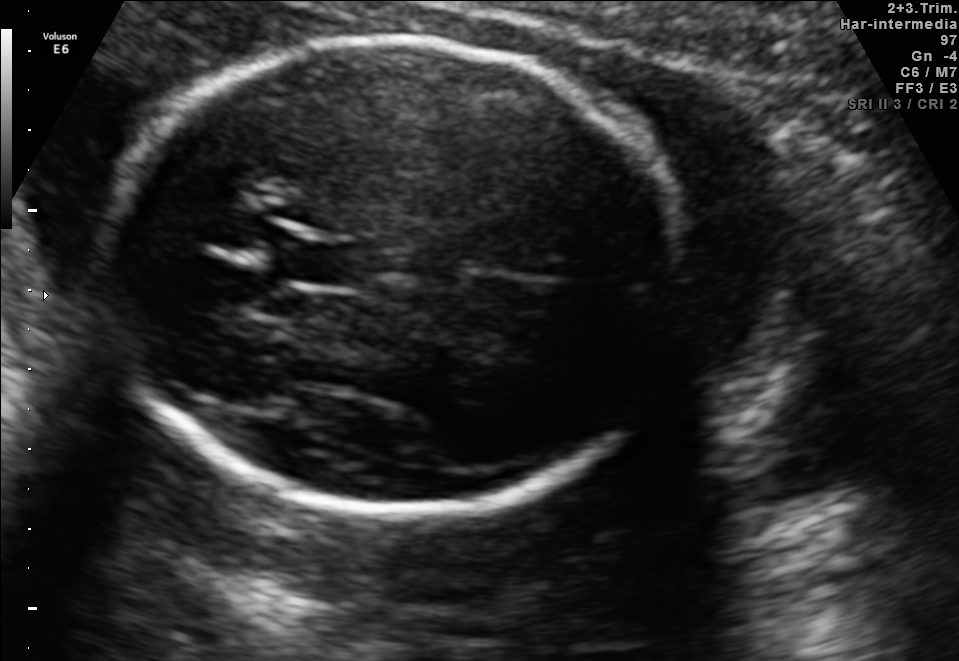
Fetal brain, trans-thalamic plane. Locate the fetal head and, if visible, the cavum septum pellucidum (CSP) and lateral ventricle (LV). Give bounding boxes as [x1,y1,x2,y2].

Head: [99,40,688,513]
CSP: [280,239,364,288]